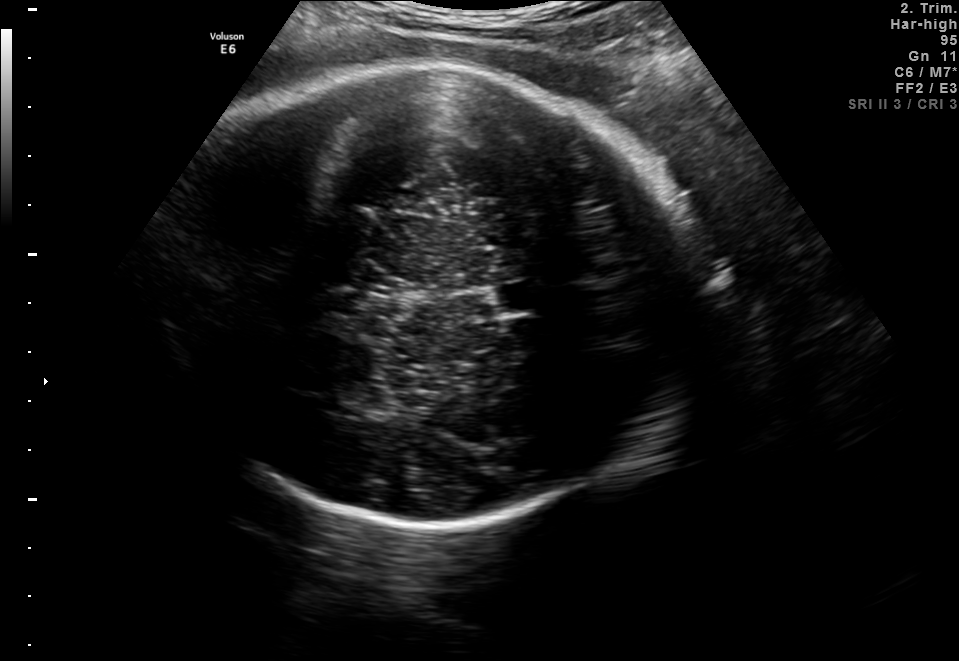
Fetal brain, trans-thalamic plane. Where is the cavum septum pellucidum?

CSP bounding box: [490,278,555,318]